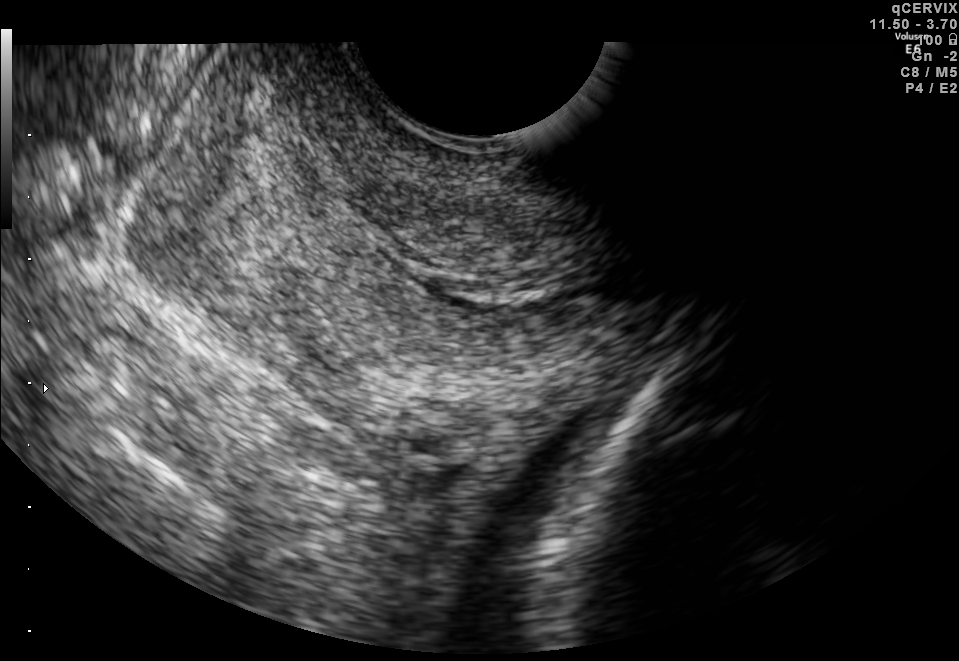
Identify the standard plane in this ultrasound image: fetal abdomen, fetal brain, fetal femur, fetal thorax, maternal cervix, or other. If it's fetal brain and one of the three standard brain planes (trans-thalamic, trans-cerebellum, trans-ventricular), name which.

Maternal cervix